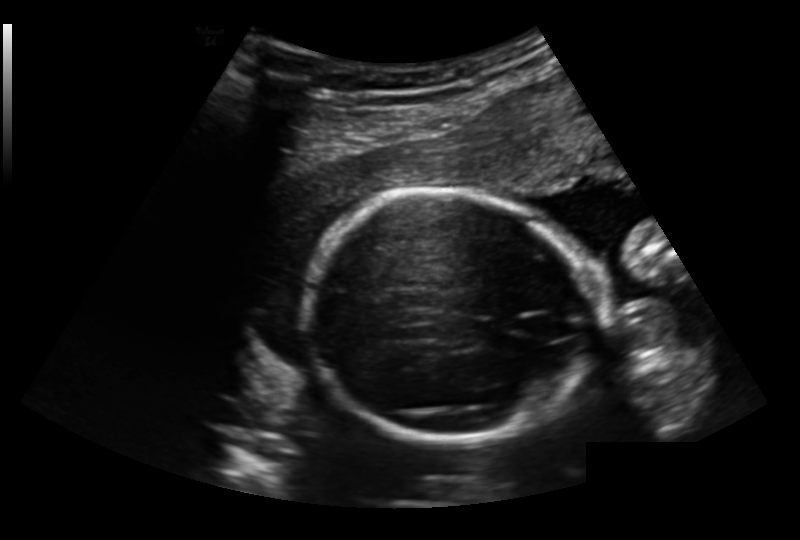
Fetal head ultrasound. Image width: 152.5 mm. Locate the fetal head.

Head: [304,190,592,444]